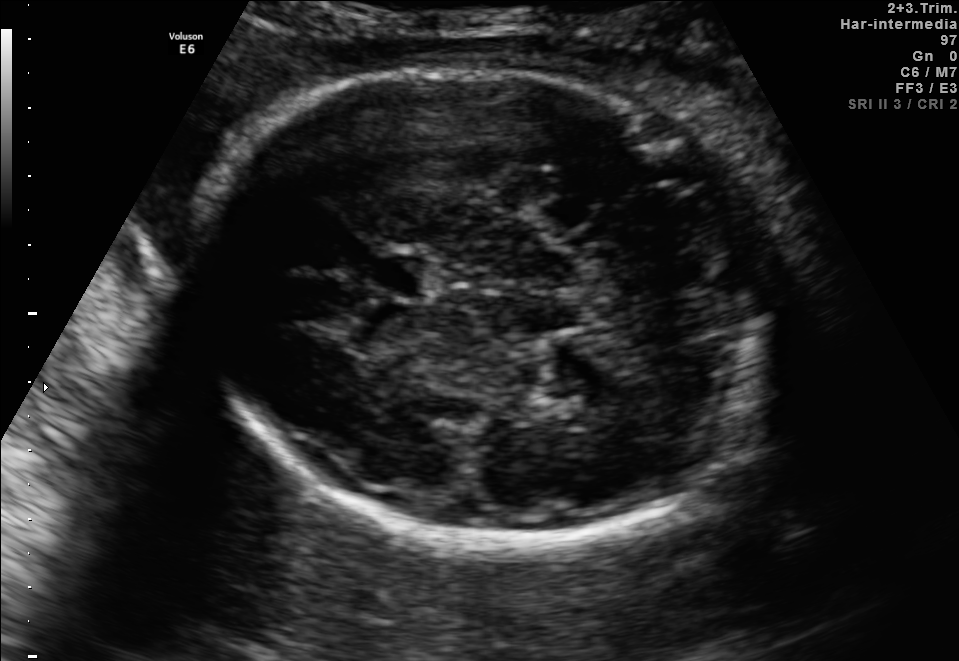
Fetal brain, trans-thalamic plane. Locate the fetal head and, if visible, the cavum septum pellucidum (CSP) and lateral ventricle (LV). Give bounding boxes as [x1,y1,x2,y2].

Head: [185,67,770,552]
CSP: [366,253,431,298]